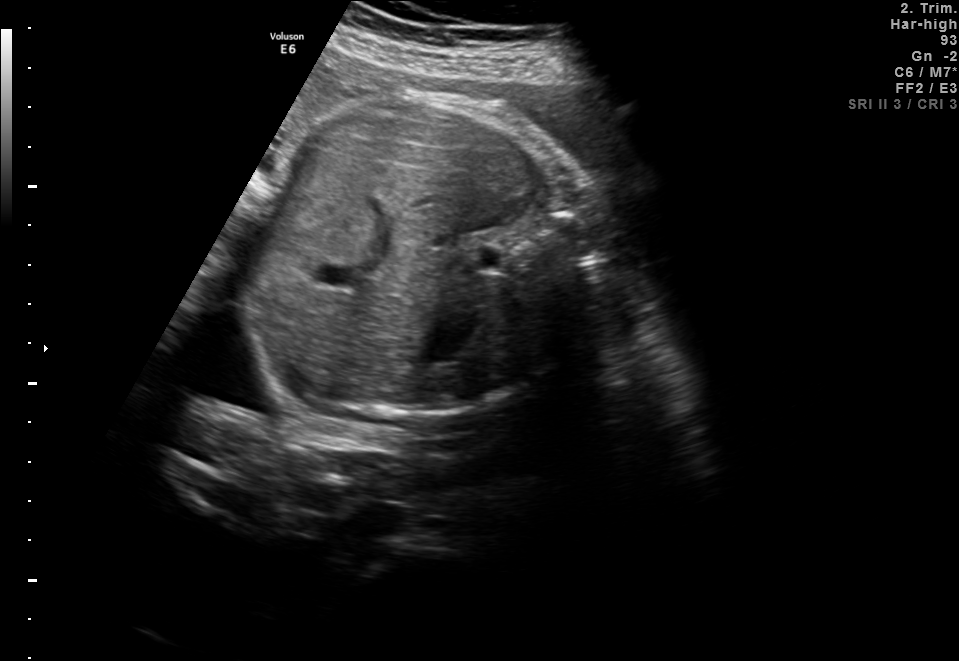
Classify this ultrasound image as one of these — fetal abdomen, fetal brain, fetal femur, fetal thorax, maternal cervix, or other. If it's fetal brain and one of the three standard brain planes (trans-thalamic, trans-cerebellum, trans-ventricular), name which.

Fetal abdomen